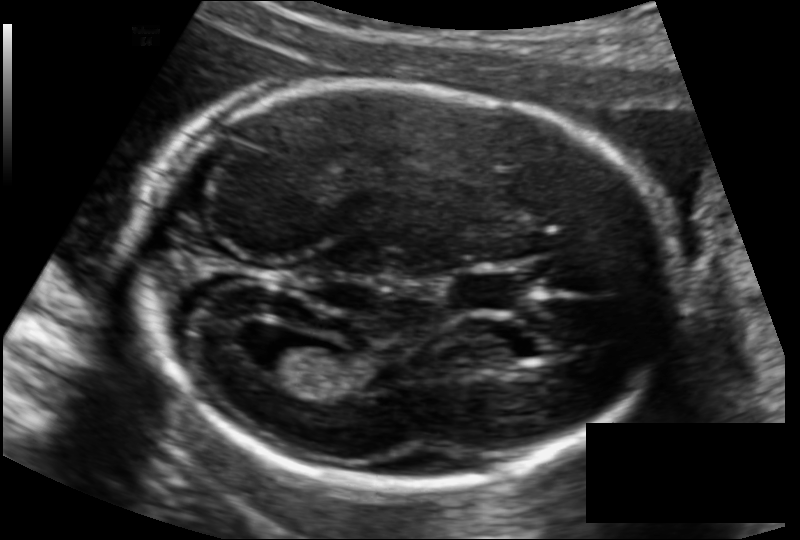
In this fetal head ultrasound, give the bounding box of the lateral ventricle. Image width: 97.7 mm.

[249,325,329,388]